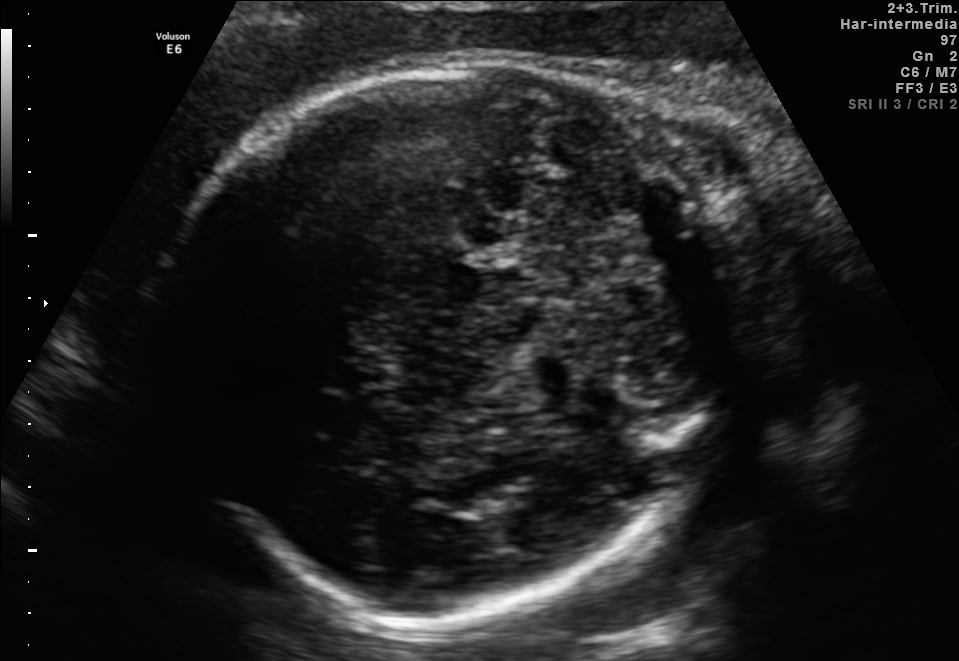
In this fetal brain, trans-thalamic plane, give the bounding box of the fetal head.

[162,61,771,618]